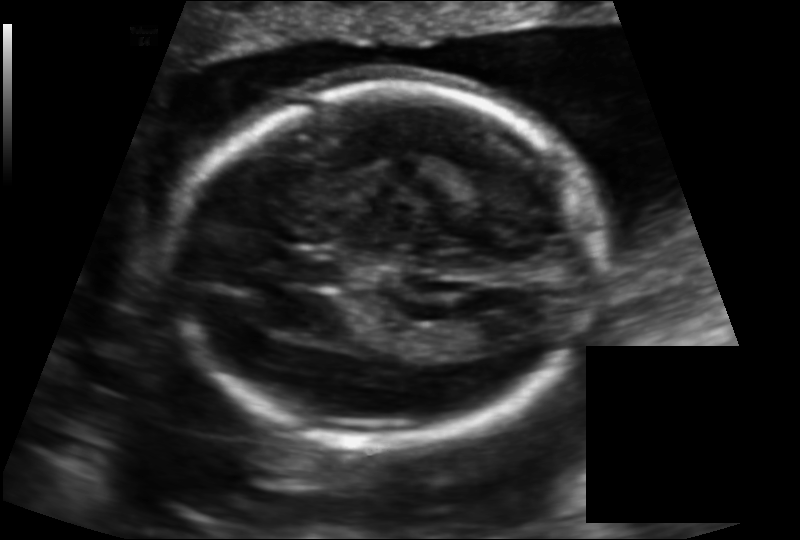
Measure the fetal head circumference shown in this ultrasound image. Image width: 106.6 mm.

Head circumference: 171.1 mm.